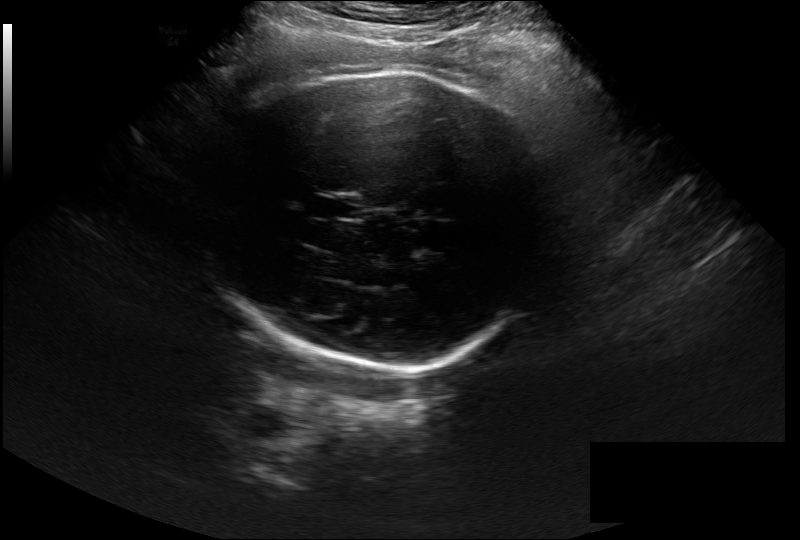
Fetal head ultrasound. Image width: 237.6 mm. Locate the fetal head.

Head: [209,73,549,371]